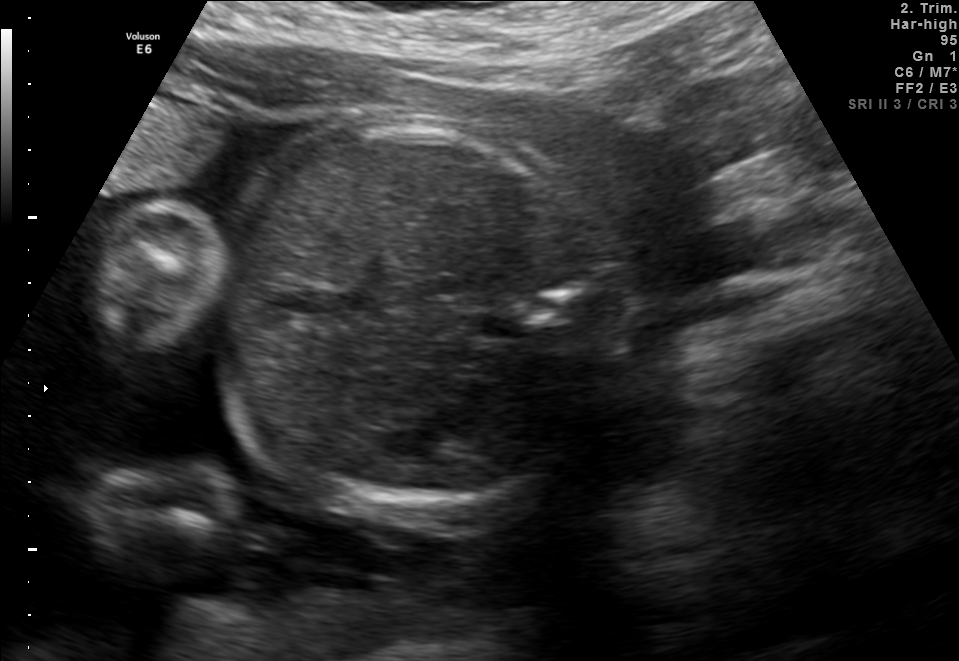
Which standard ultrasound plane is shown: fetal abdomen, fetal brain, fetal femur, fetal thorax, maternal cervix, or other? If it's fetal brain and one of the three standard brain planes (trans-thalamic, trans-cerebellum, trans-ventricular), name which.

Fetal abdomen